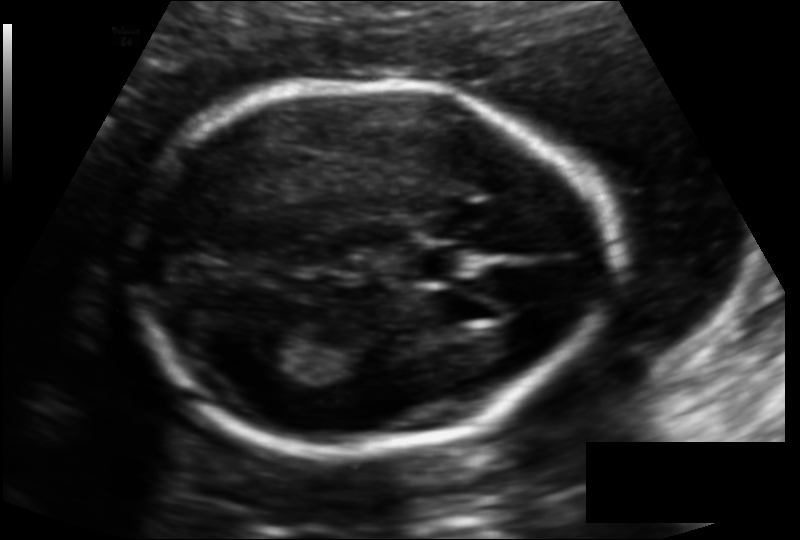
In this fetal head ultrasound, give the bounding box of the lateral ventricle. Image width: 96.8 mm.

[248,326,307,367]